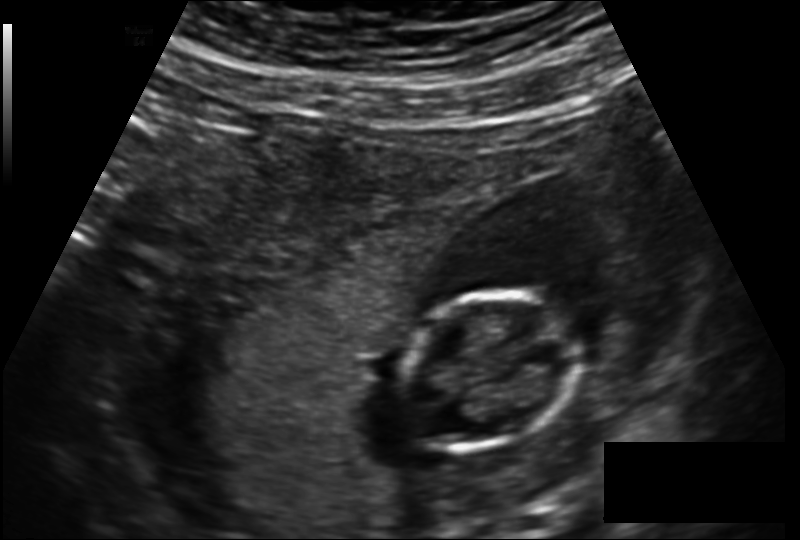
Fetal head ultrasound. Image width: 128.2 mm. Locate the fetal head.

Head: [395,291,578,452]